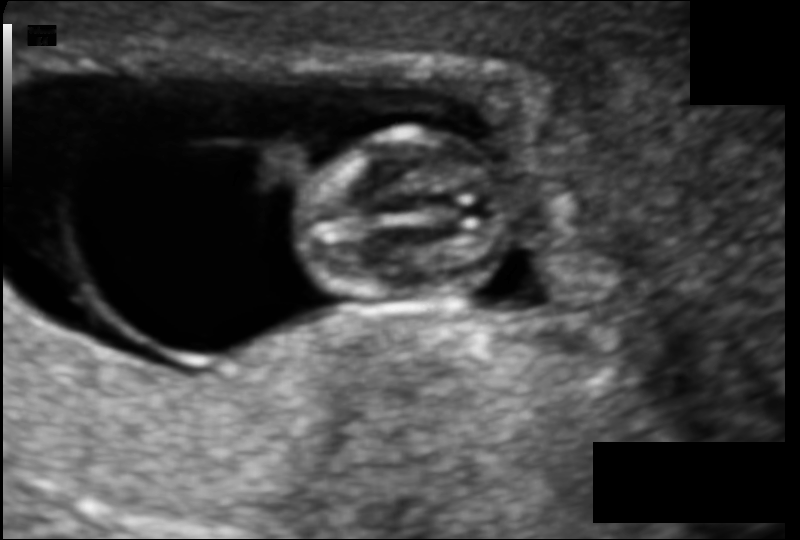
From this fetal ultrasound, estimate the head circumference (image width 71.7 mm).

Head circumference: 56.8 mm.